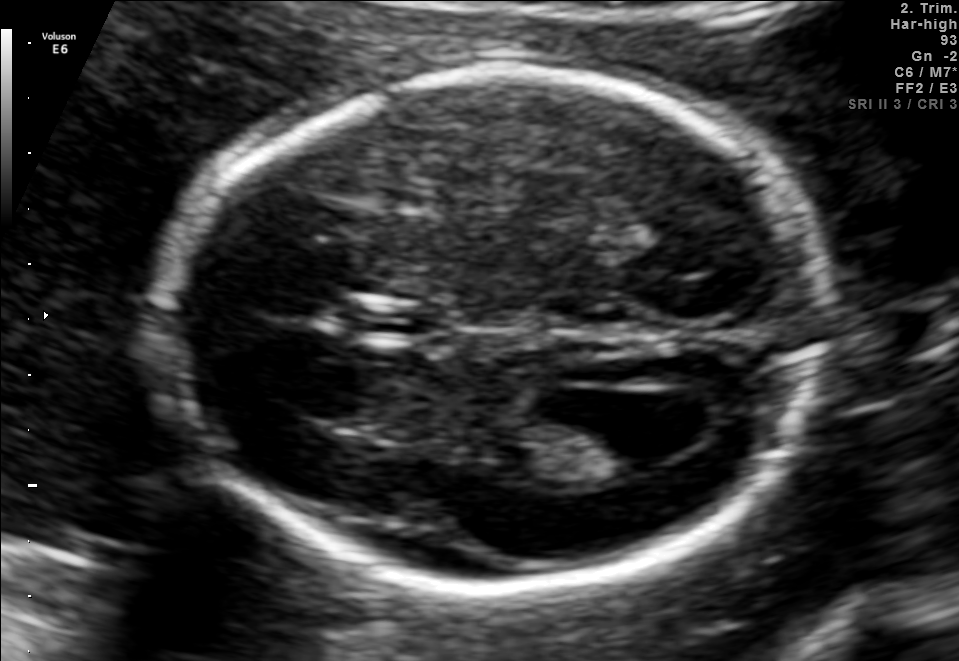
In this fetal brain, trans-ventricular plane, give bounding boxes for the head outline, cavum septum pellucidum (CSP), and lateral ventricle (LV), where visible.

Head: [162,62,845,599]
CSP: [333,291,462,358]
Lateral ventricle: [563,383,697,487]